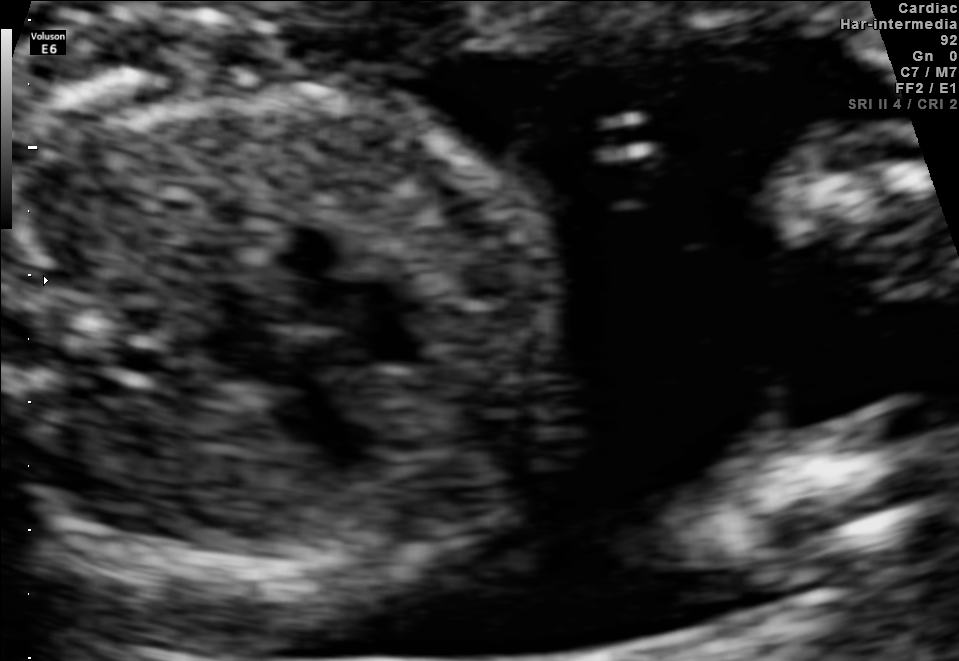
Which standard ultrasound plane is shown: fetal abdomen, fetal brain, fetal femur, fetal thorax, maternal cervix, or other? If it's fetal brain and one of the three standard brain planes (trans-thalamic, trans-cerebellum, trans-ventricular), name which.

Fetal thorax